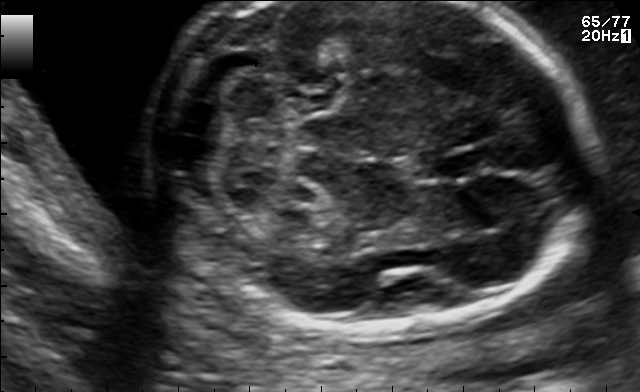
In this fetal brain, trans-cerebellum plane, give the bounding box of the cavum septum pellucidum.

[432,143,494,185]